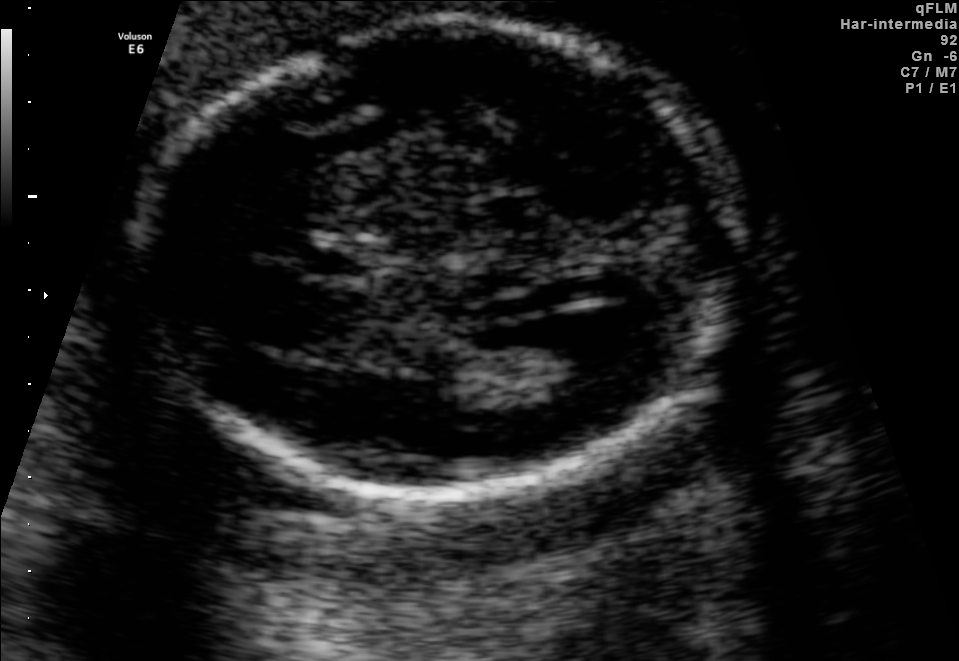
In this fetal brain, trans-ventricular plane, give the bounding box of the lateral ventricle.

[506,304,632,391]